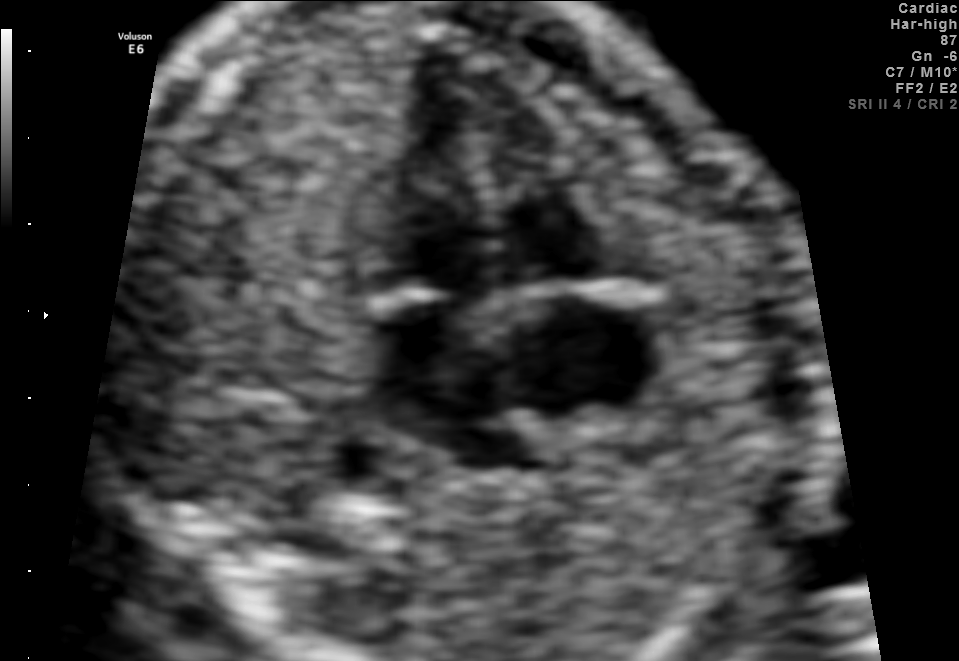
Classify this ultrasound image as one of these — fetal abdomen, fetal brain, fetal femur, fetal thorax, maternal cervix, or other. If it's fetal brain and one of the three standard brain planes (trans-thalamic, trans-cerebellum, trans-ventricular), name which.

Fetal thorax